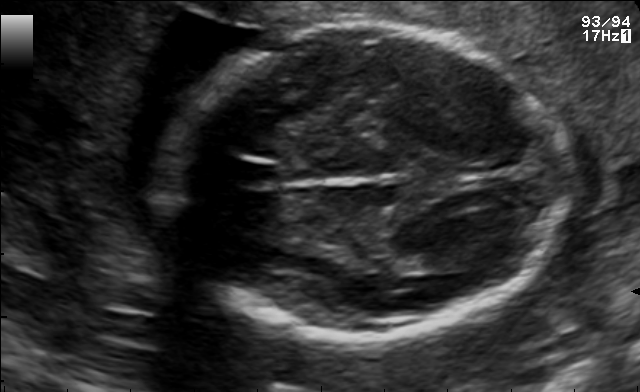
Fetal brain, trans-thalamic plane. Where is the lateral ventricle?

Lateral ventricle bounding box: [419,248,475,274]